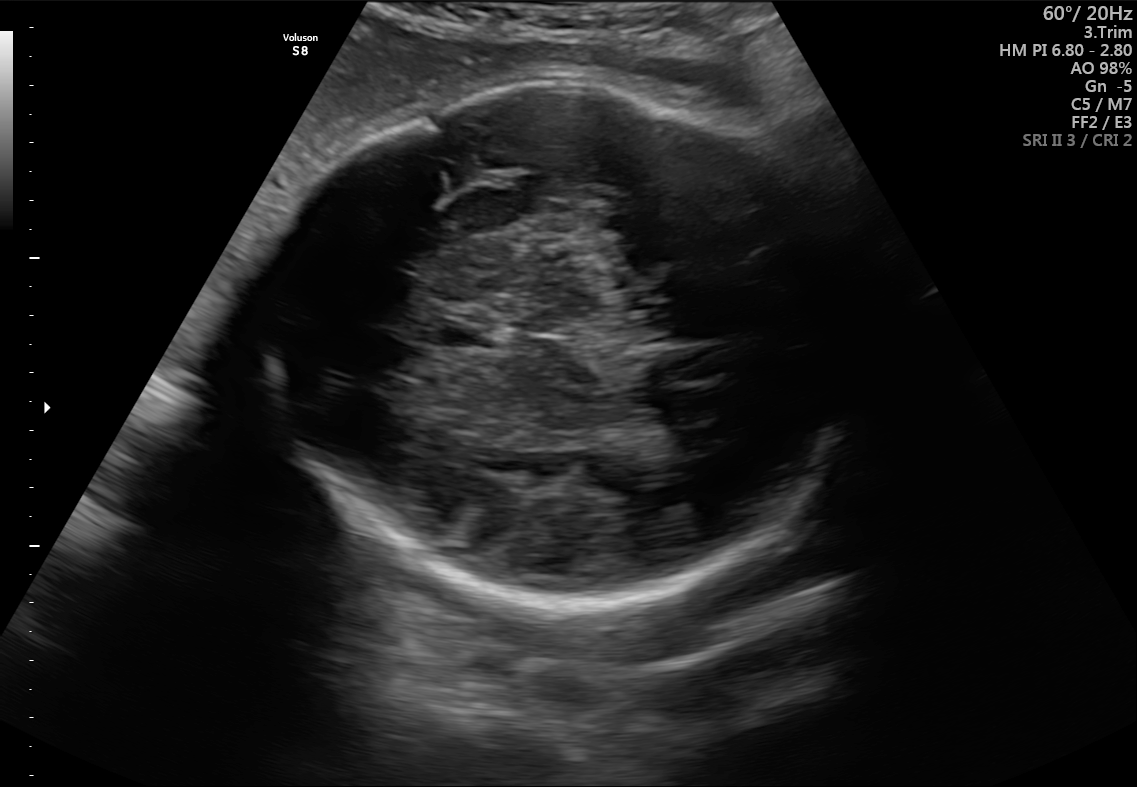
Fetal brain, trans-thalamic plane. Locate the fetal head and, if visible, the cavum septum pellucidum (CSP) and lateral ventricle (LV). Give bounding boxes as [x1,y1,x2,y2].

Head: [257,77,870,612]
CSP: [434,313,496,349]